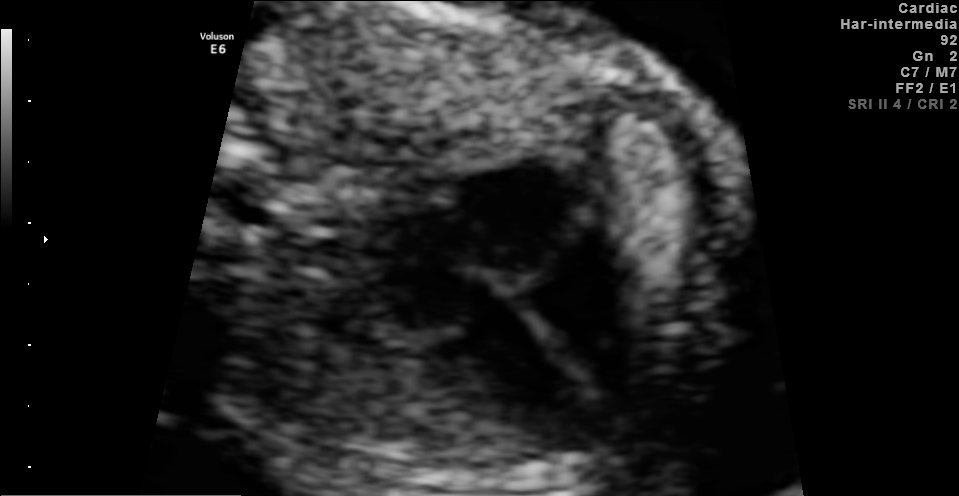
Classify this ultrasound image as one of these — fetal abdomen, fetal brain, fetal femur, fetal thorax, maternal cervix, or other. If it's fetal brain and one of the three standard brain planes (trans-thalamic, trans-cerebellum, trans-ventricular), name which.

Fetal thorax